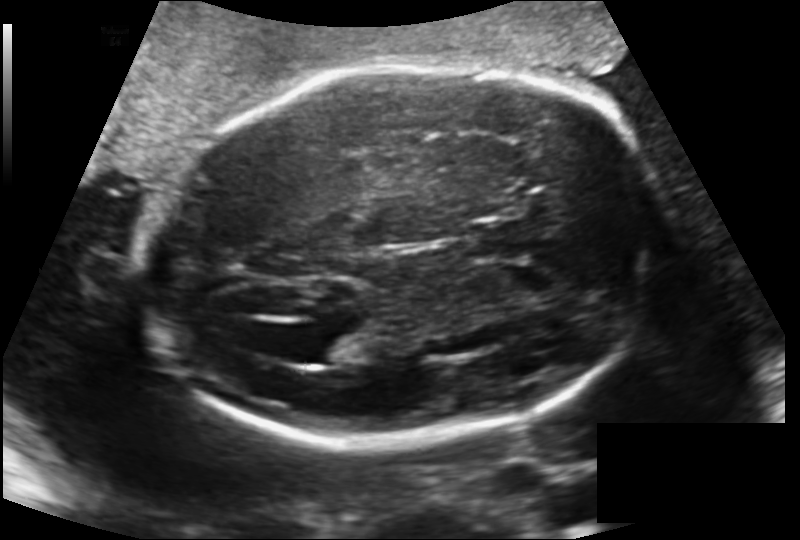
What is the fetal head circumference? Image width is 136.0 mm.

246.6 mm